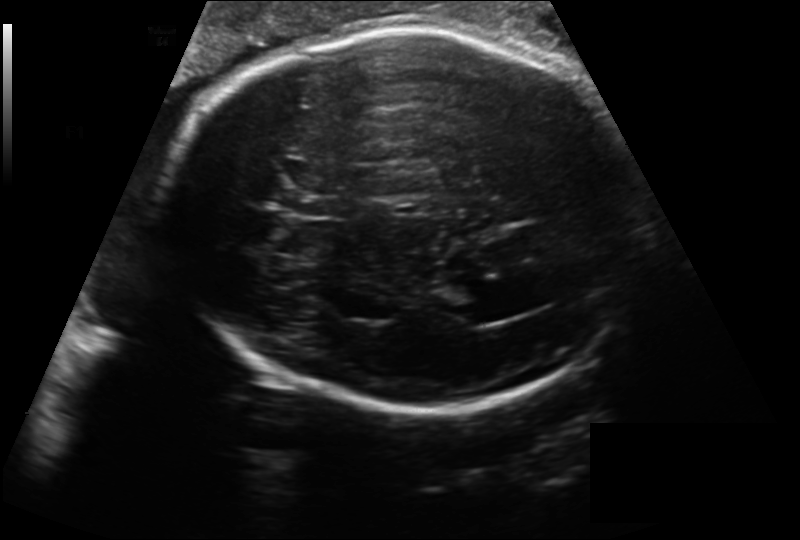
Fetal head ultrasound. Image width: 174.3 mm. Where is the cavum septum pellucidum?

CSP bounding box: [302,196,343,219]